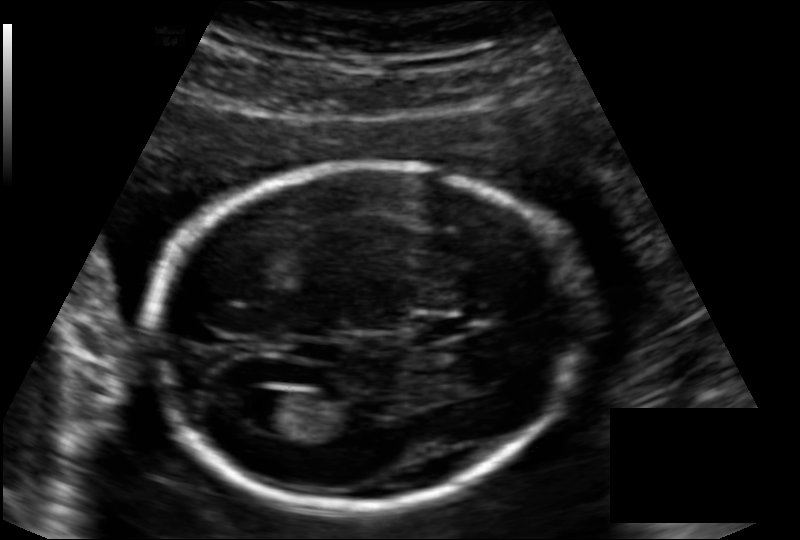
Fetal head ultrasound. Image width: 108.5 mm. Locate the fetal head and, if visible, the cavum septum pellucidum (CSP) and lateral ventricle (LV). Give bounding boxes as [x1,y1,x2,y2].

Head: [148,162,578,504]
CSP: [411,313,469,342]
Lateral ventricle: [232,386,302,435]